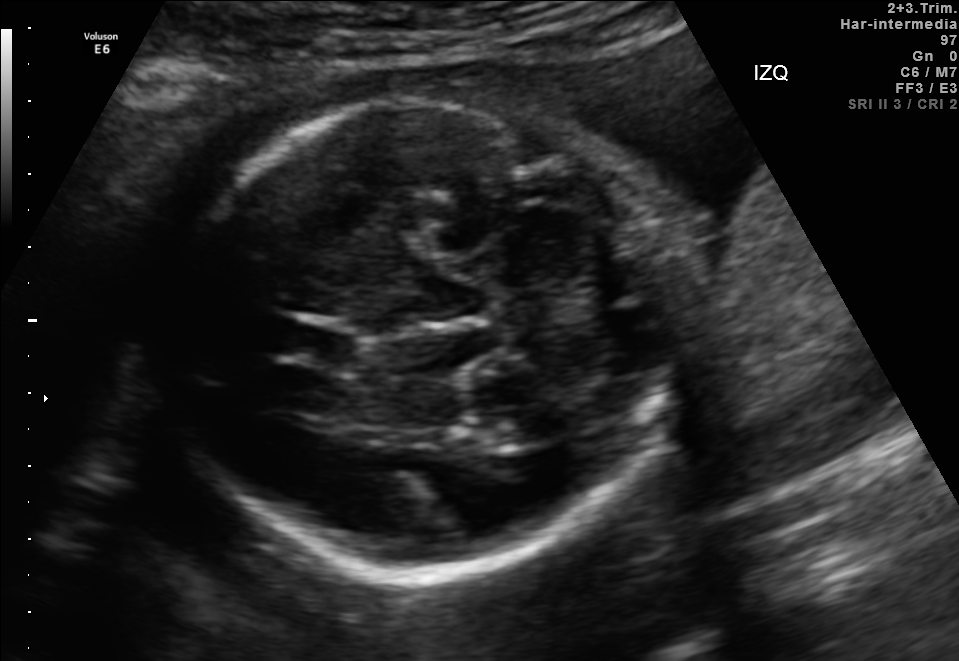
In this fetal brain, trans-cerebellum plane, give the bounding box of the cavum septum pellucidum.

[278,315,362,372]